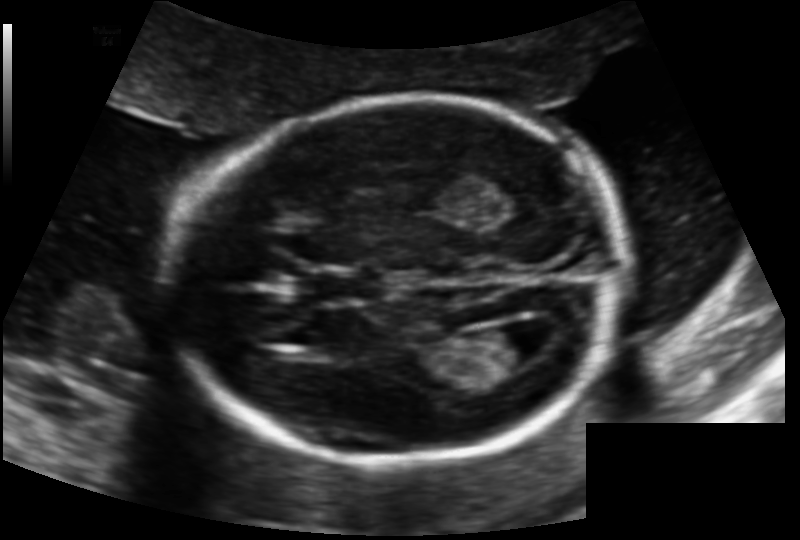
In this fetal head ultrasound, give bounding boxes for the head outline, cavum septum pellucidum (CSP), and lateral ventricle (LV), where visible. Image width: 104.9 mm.

Head: [174,97,624,464]
CSP: [311,269,383,302]
Lateral ventricle: [468,319,546,377]